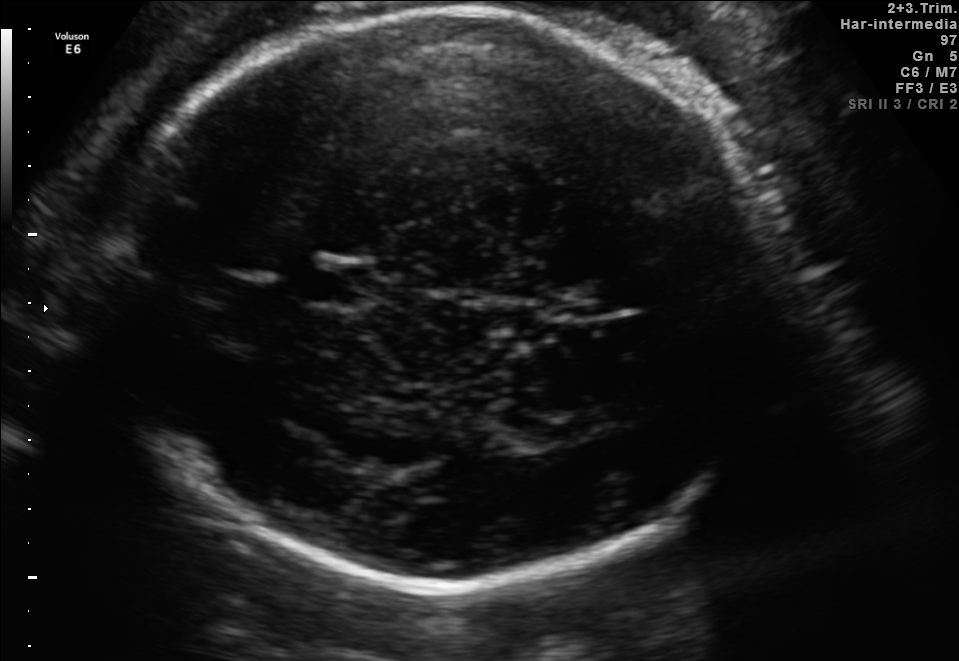
Fetal brain, trans-thalamic plane. Give [x1,y1,x2,y2] bounding boxes for each visible structure among: fetal head, CSP, LV.

Head: [105,11,792,582]
CSP: [299,264,360,304]